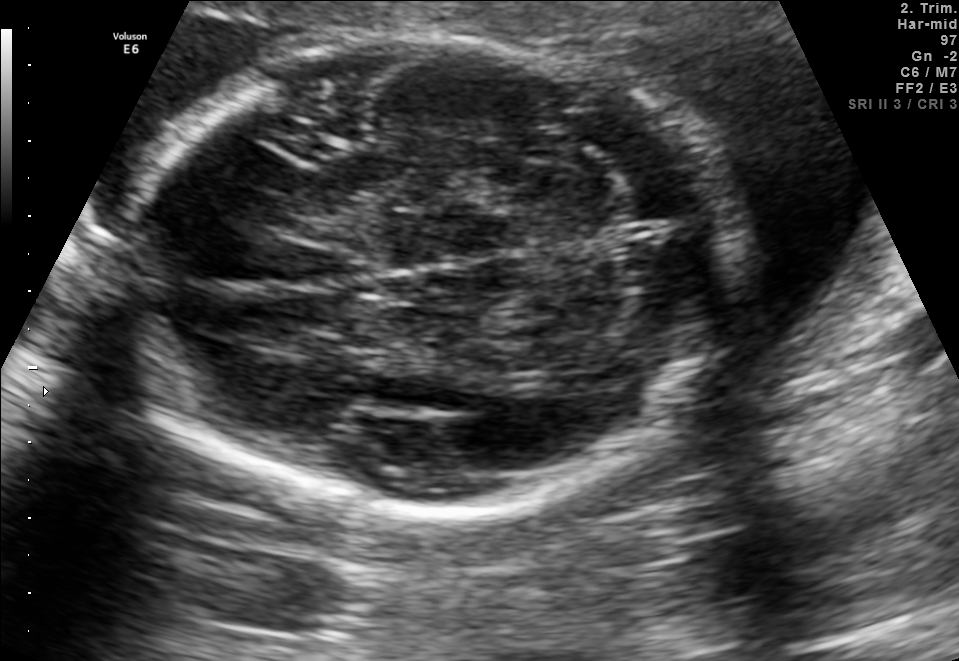
In this fetal brain, trans-cerebellum plane, give bounding boxes for the head outline, cavum septum pellucidum (CSP), and lateral ventricle (LV), where visible.

Head: [121,37,742,512]